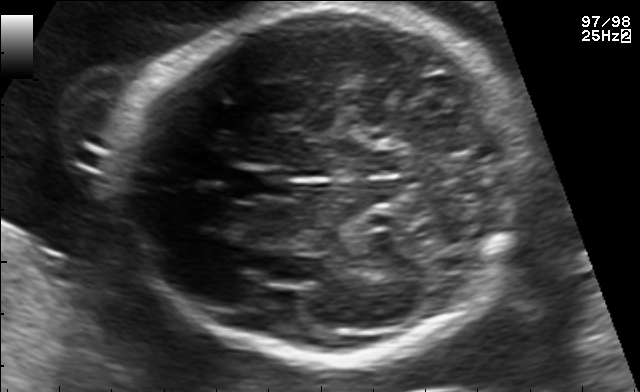
Fetal brain, trans-thalamic plane. Locate the fetal head and, if visible, the cavum septum pellucidum (CSP) and lateral ventricle (LV). Give bounding boxes as [x1,y1,x2,y2].

Head: [121,7,527,359]
CSP: [228,171,289,197]